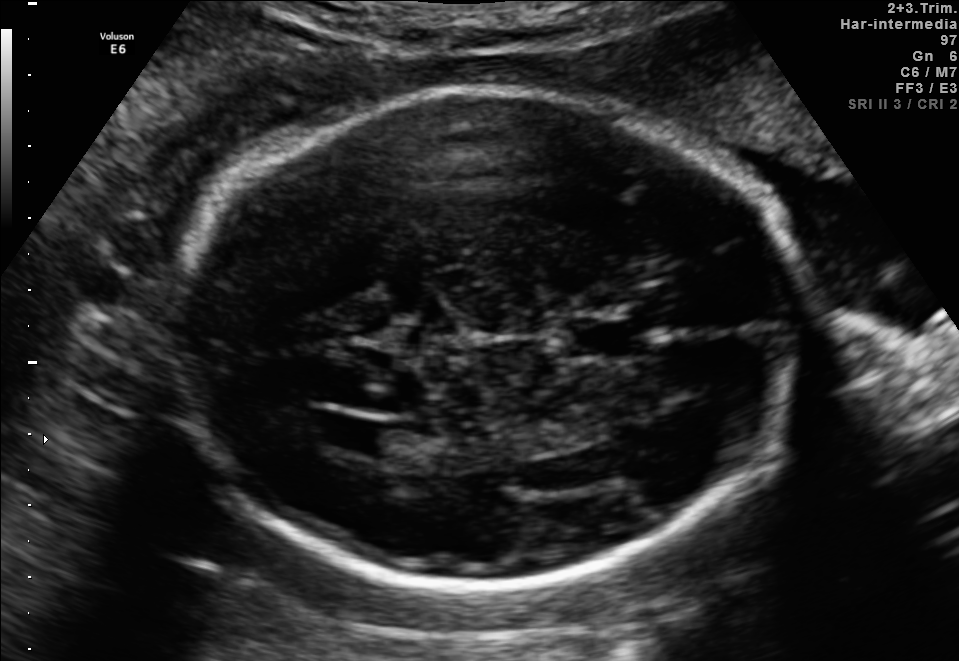
Fetal brain, trans-ventricular plane. Locate the fetal head.

Head: [161,85,816,592]